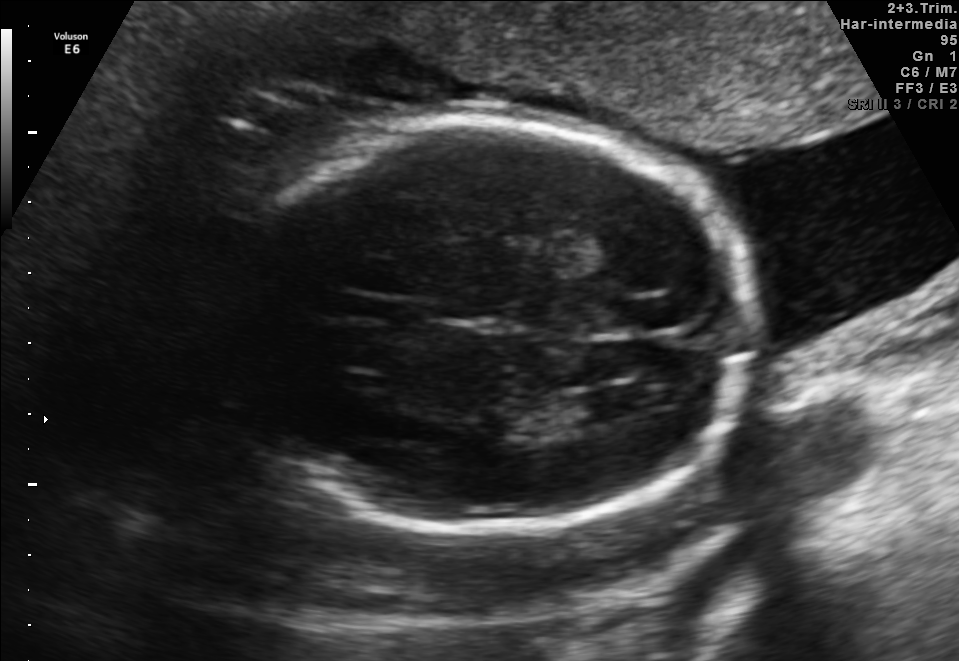
Fetal brain, trans-ventricular plane. Locate the fetal head and, if visible, the cavum septum pellucidum (CSP) and lateral ventricle (LV). Give bounding boxes as [x1,y1,x2,y2].

Head: [235,111,762,536]
CSP: [352,297,409,324]
Lateral ventricle: [565,389,627,427]